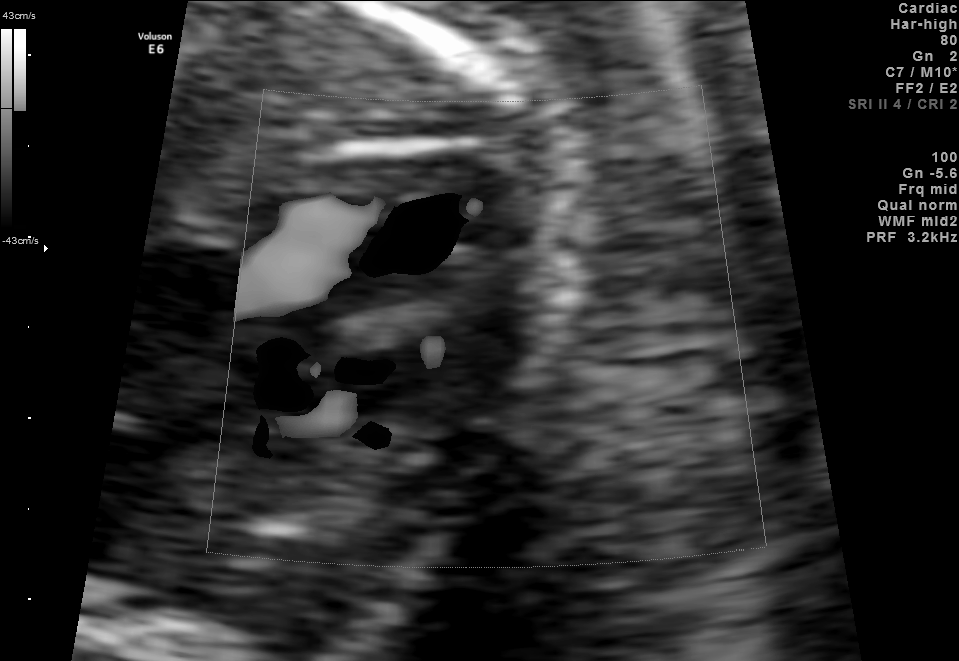
Identify the standard plane in this ultrasound image: fetal abdomen, fetal brain, fetal femur, fetal thorax, maternal cervix, or other. If it's fetal brain and one of the three standard brain planes (trans-thalamic, trans-cerebellum, trans-ventricular), name which.

Other